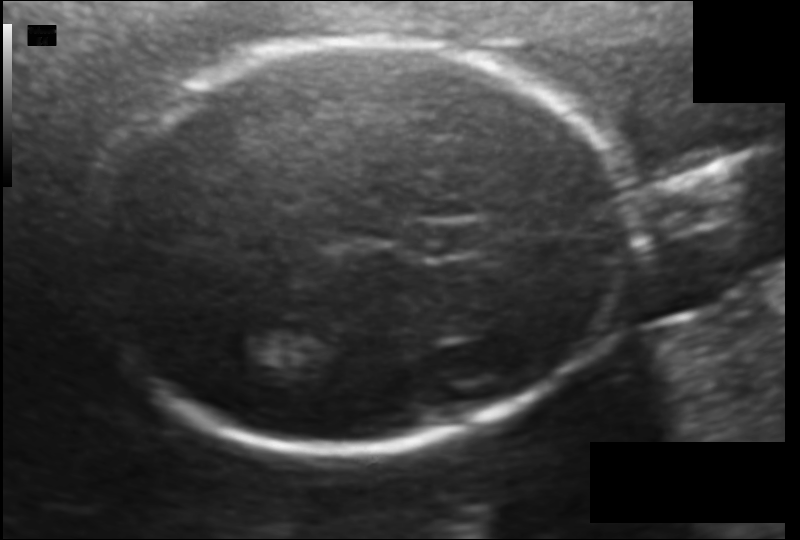
From this fetal ultrasound, estimate the head circumference (image width 90.8 mm).

Head circumference: 176.3 mm.